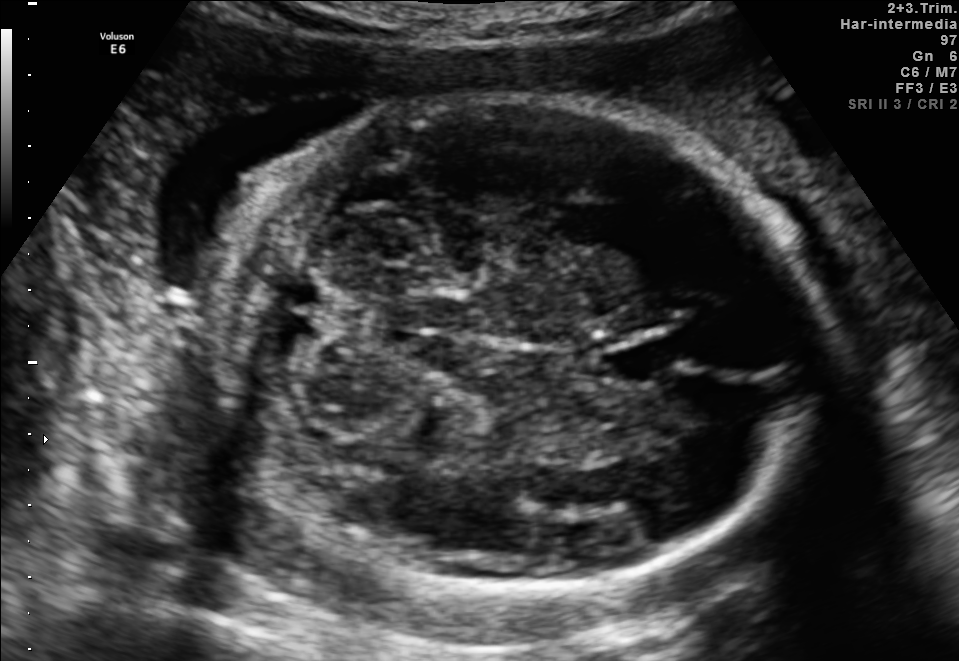
Fetal brain, trans-cerebellum plane. Where is the cavum septum pellucidum?

CSP bounding box: [595,328,681,394]